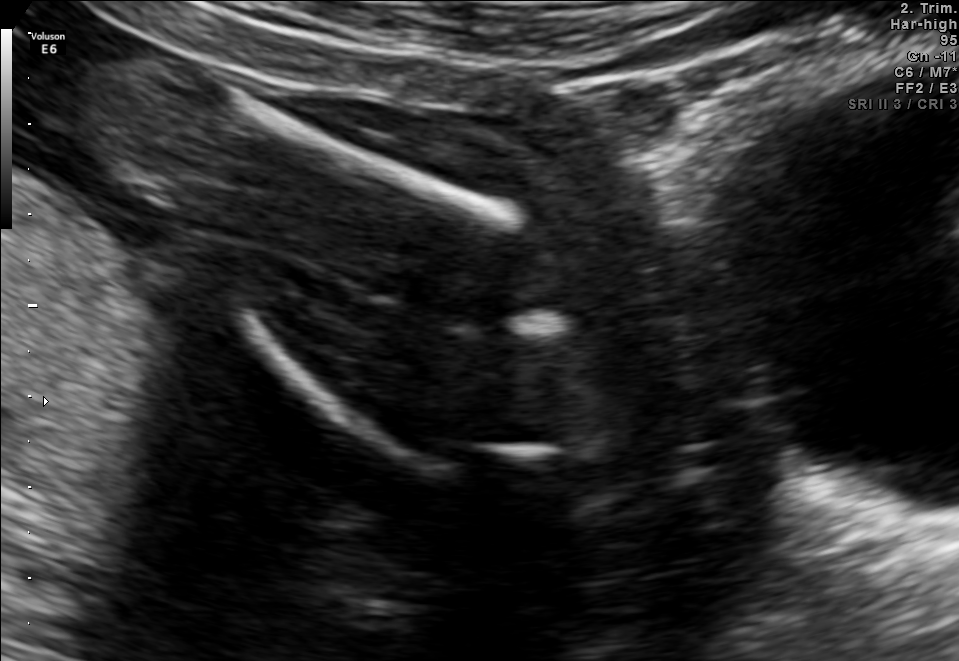
This is a 2D ultrasound frame. Does it show fetal abdomen, fetal brain, fetal femur, fetal thorax, maternal cervix, or other? If it's fetal brain and one of the three standard brain planes (trans-thalamic, trans-cerebellum, trans-ventricular), name which.

Fetal femur